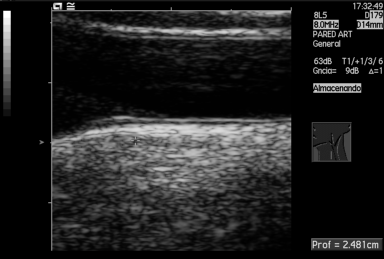
Identify the standard plane in this ultrasound image: fetal abdomen, fetal brain, fetal femur, fetal thorax, maternal cervix, or other. If it's fetal brain and one of the three standard brain planes (trans-thalamic, trans-cerebellum, trans-ventricular), name which.

Other